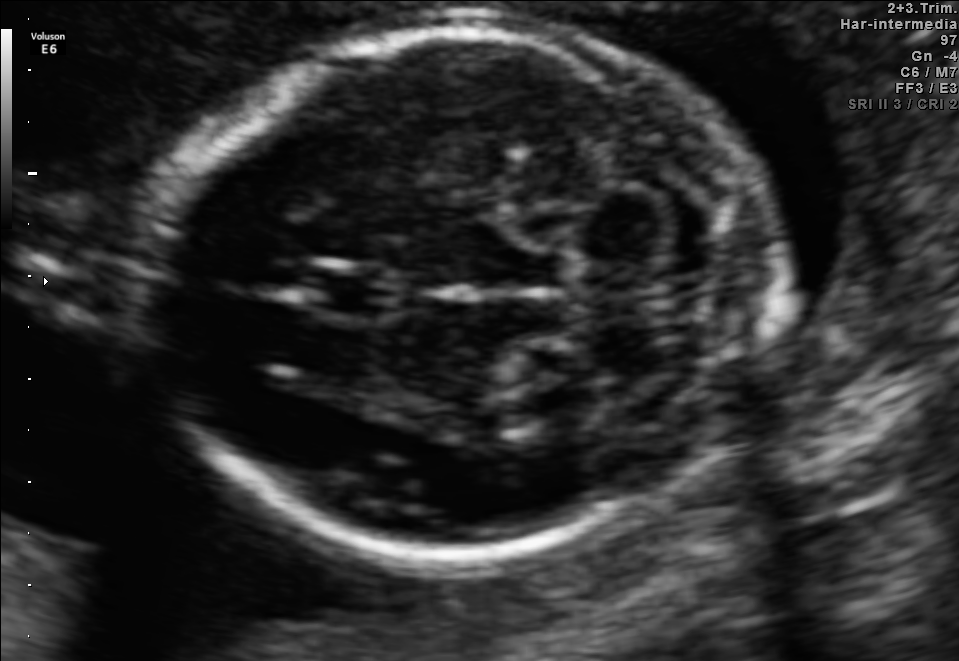
Fetal brain, trans-cerebellum plane. Where is the cavum septum pellucidum?

CSP bounding box: [300,261,398,326]